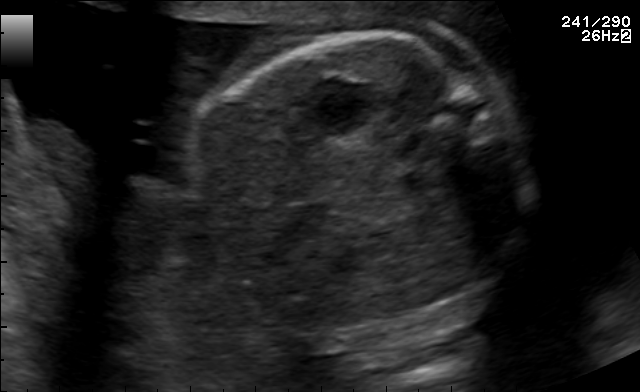
Classify this ultrasound image as one of these — fetal abdomen, fetal brain, fetal femur, fetal thorax, maternal cervix, or other. If it's fetal brain and one of the three standard brain planes (trans-thalamic, trans-cerebellum, trans-ventricular), name which.

Fetal abdomen